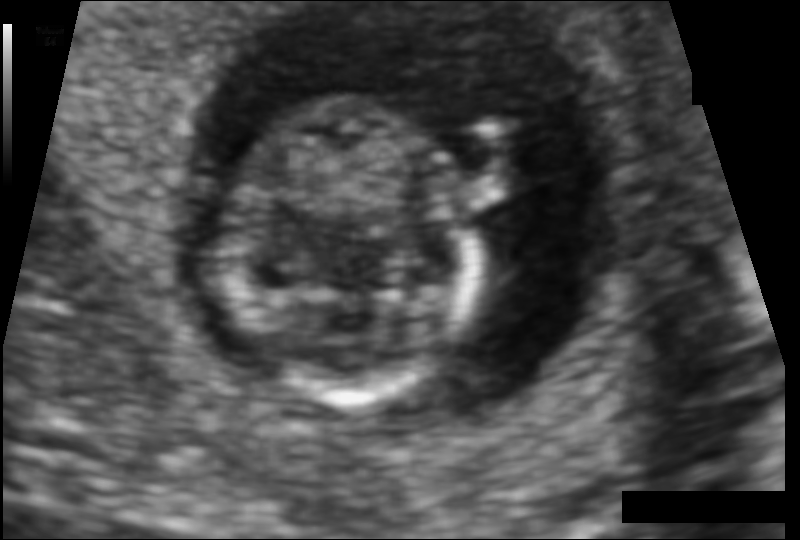
What is the fetal head circumference? Image width is 63.9 mm.

71.9 mm